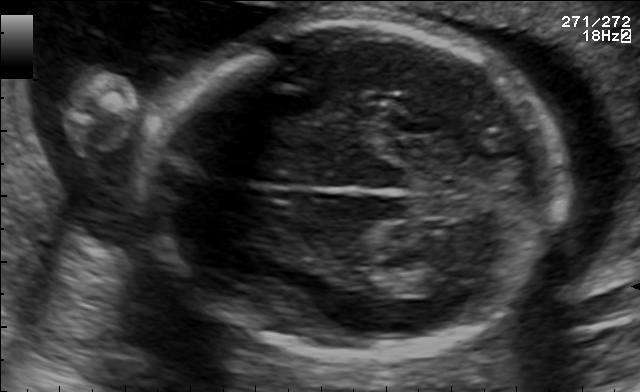
Fetal brain, trans-thalamic plane. Where is the lateral ventricle?

Lateral ventricle bounding box: [406,263,477,300]